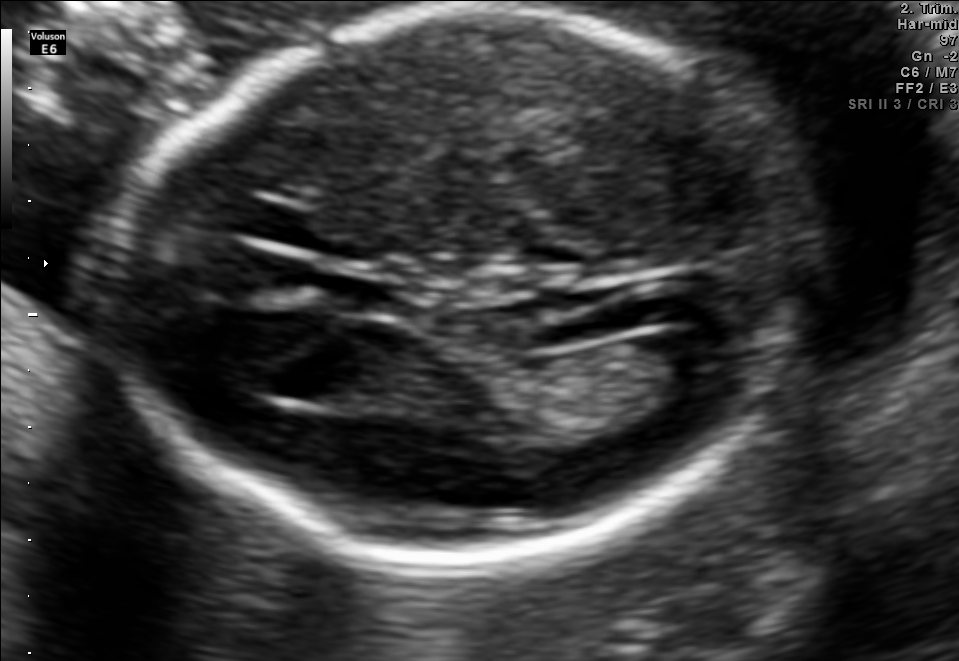
In this fetal brain, trans-ventricular plane, give the bounding box of the cavum septum pellucidum.

[332,276,404,319]